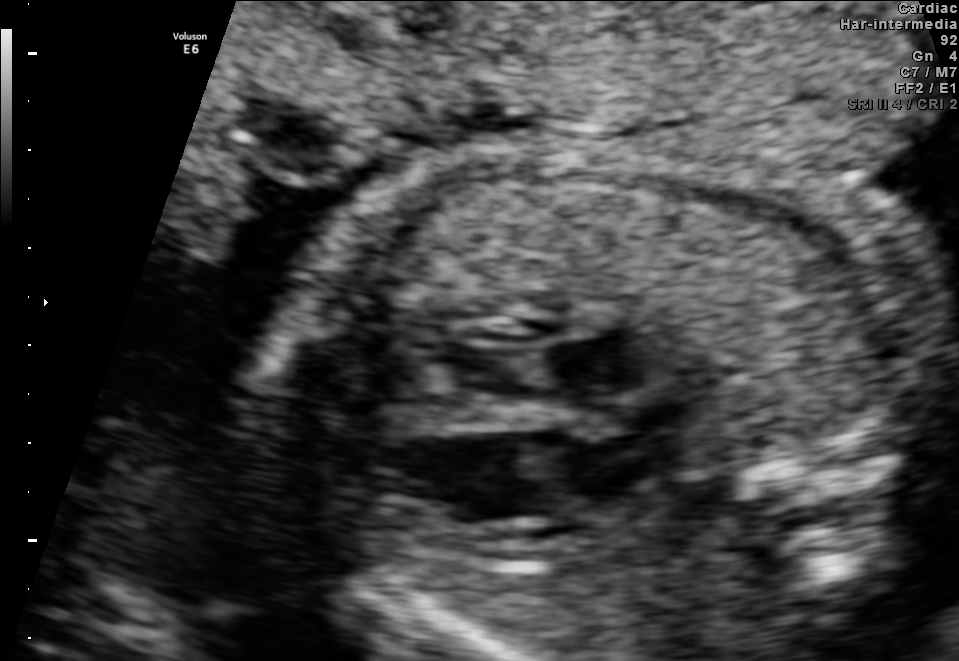
Classify this ultrasound image as one of these — fetal abdomen, fetal brain, fetal femur, fetal thorax, maternal cervix, or other. If it's fetal brain and one of the three standard brain planes (trans-thalamic, trans-cerebellum, trans-ventricular), name which.

Fetal thorax